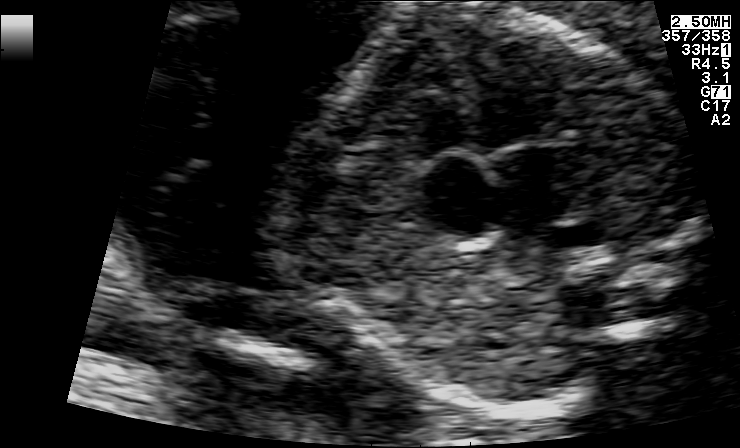
Classify this ultrasound image as one of these — fetal abdomen, fetal brain, fetal femur, fetal thorax, maternal cervix, or other. If it's fetal brain and one of the three standard brain planes (trans-thalamic, trans-cerebellum, trans-ventricular), name which.

Fetal thorax